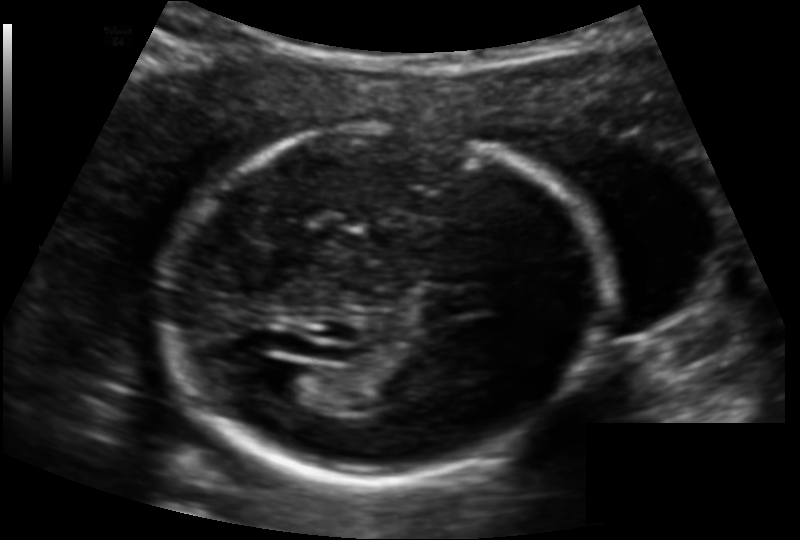
From this fetal ultrasound, estimate the head circumference (image width 105.9 mm).

Head circumference: 176.4 mm.